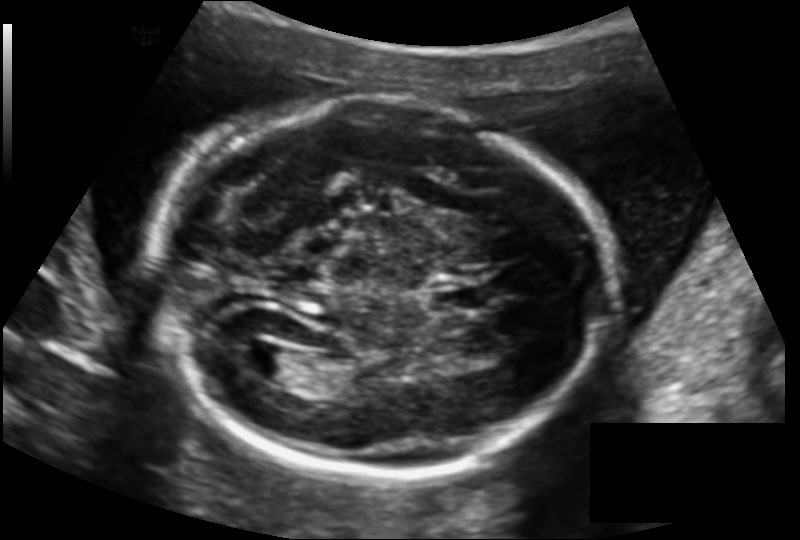
Fetal head ultrasound. Image width: 116.1 mm. Locate the fetal head and, if visible, the cavum septum pellucidum (CSP) and lateral ventricle (LV). Give bounding boxes as [x1,y1,x2,y2].

Head: [155,103,608,475]
CSP: [433,284,485,312]
Lateral ventricle: [234,337,295,384]